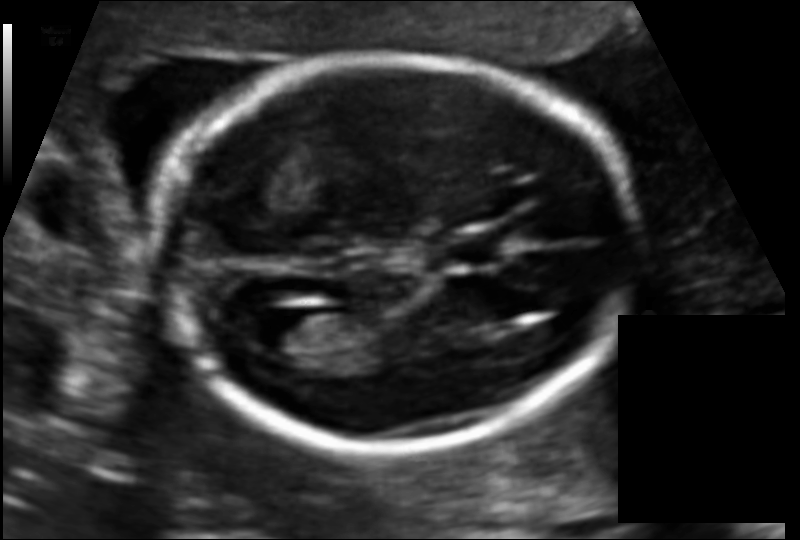
Estimate the fetal head circumference from this 2D ultrasound.

Head circumference: 157.7 mm (image width 87.1 mm).